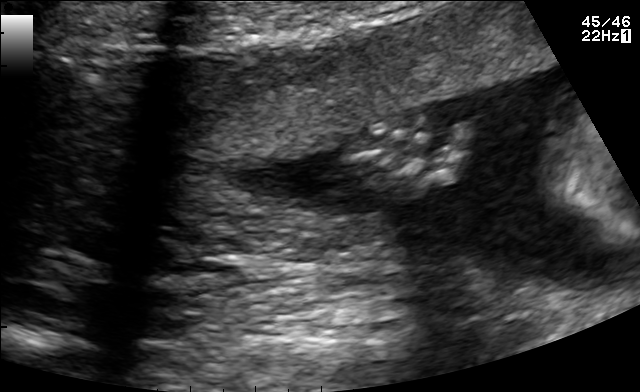
Classify this ultrasound image as one of these — fetal abdomen, fetal brain, fetal femur, fetal thorax, maternal cervix, or other. If it's fetal brain and one of the three standard brain planes (trans-thalamic, trans-cerebellum, trans-ventricular), name which.

Other